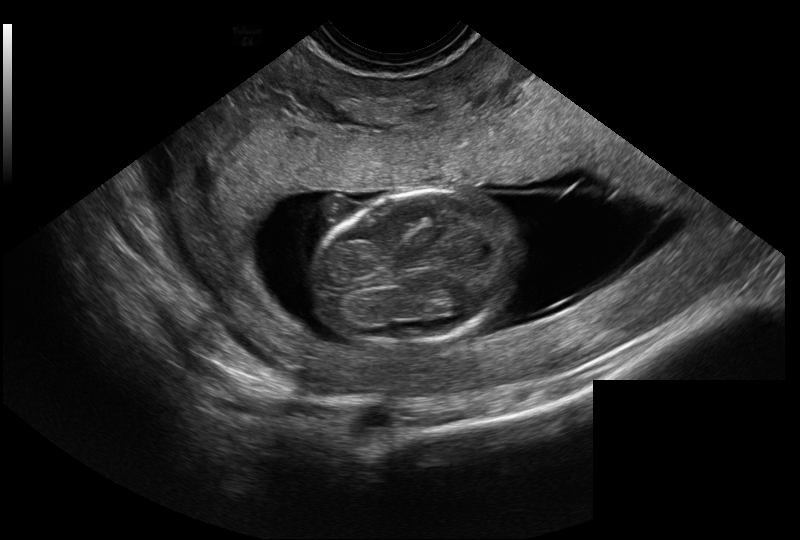
Estimate the fetal head circumference from this 2D ultrasound.

Head circumference: 75.6 mm (image width 102.5 mm).